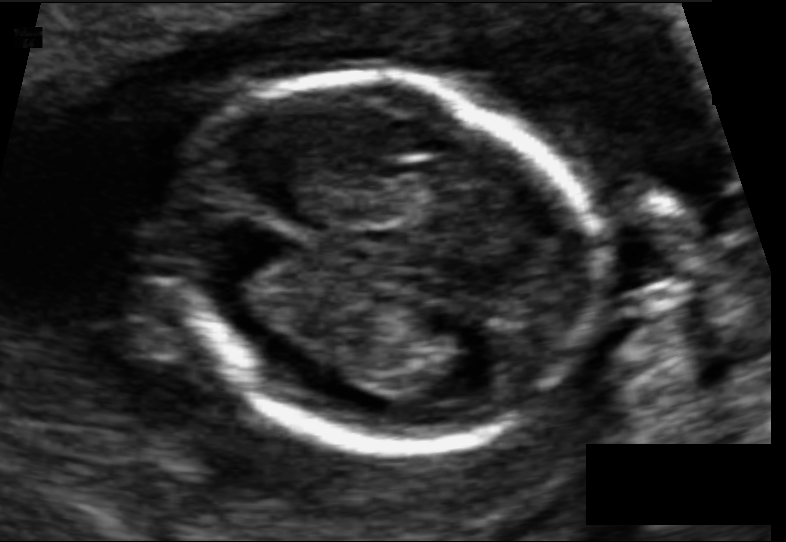
Estimate the fetal head circumference from this 2D ultrasound. Image width: 58.4 mm.

Head circumference: 97.1 mm.